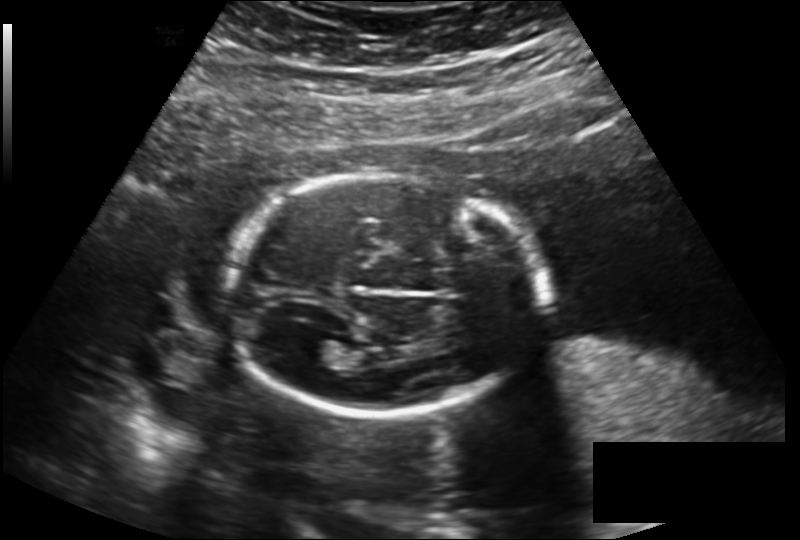
Fetal head ultrasound. Image width: 150.8 mm. Locate the lateral ventricle.

Lateral ventricle: [295,335,340,367]